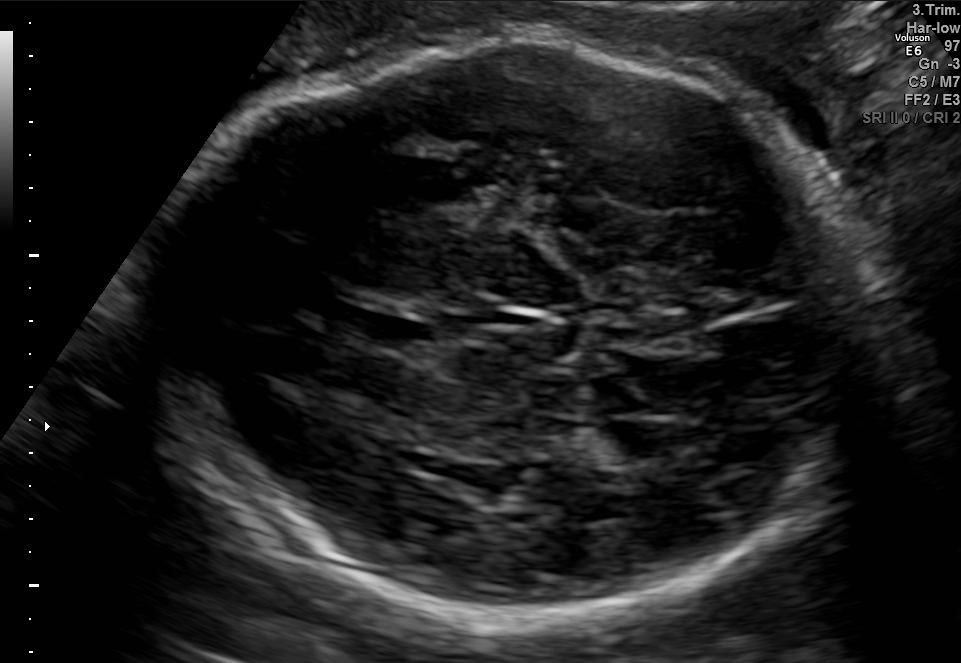
Fetal brain, trans-ventricular plane. Locate the fetal head and, if visible, the cavum septum pellucidum (CSP) and lateral ventricle (LV). Give bounding boxes as [x1,y1,x2,y2].

Head: [148,38,887,625]